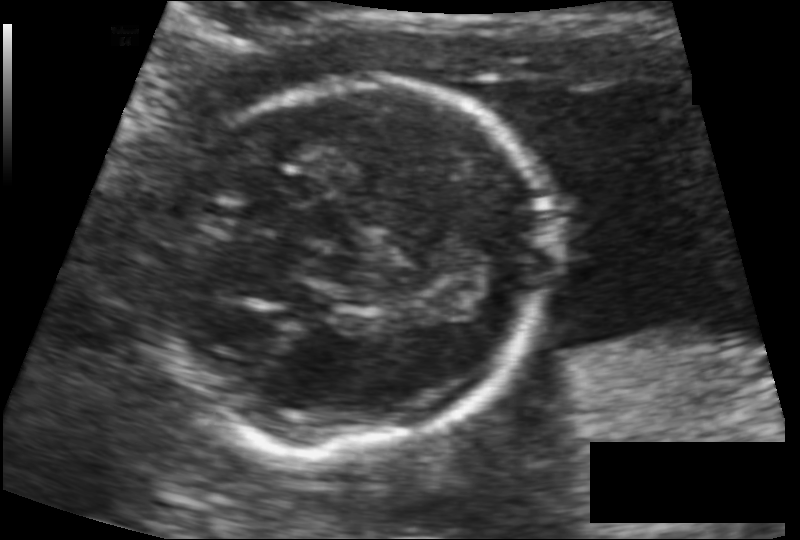
In this fetal head ultrasound, give the bounding box of the fetal head. Image width: 79.7 mm.

[162,80,553,449]